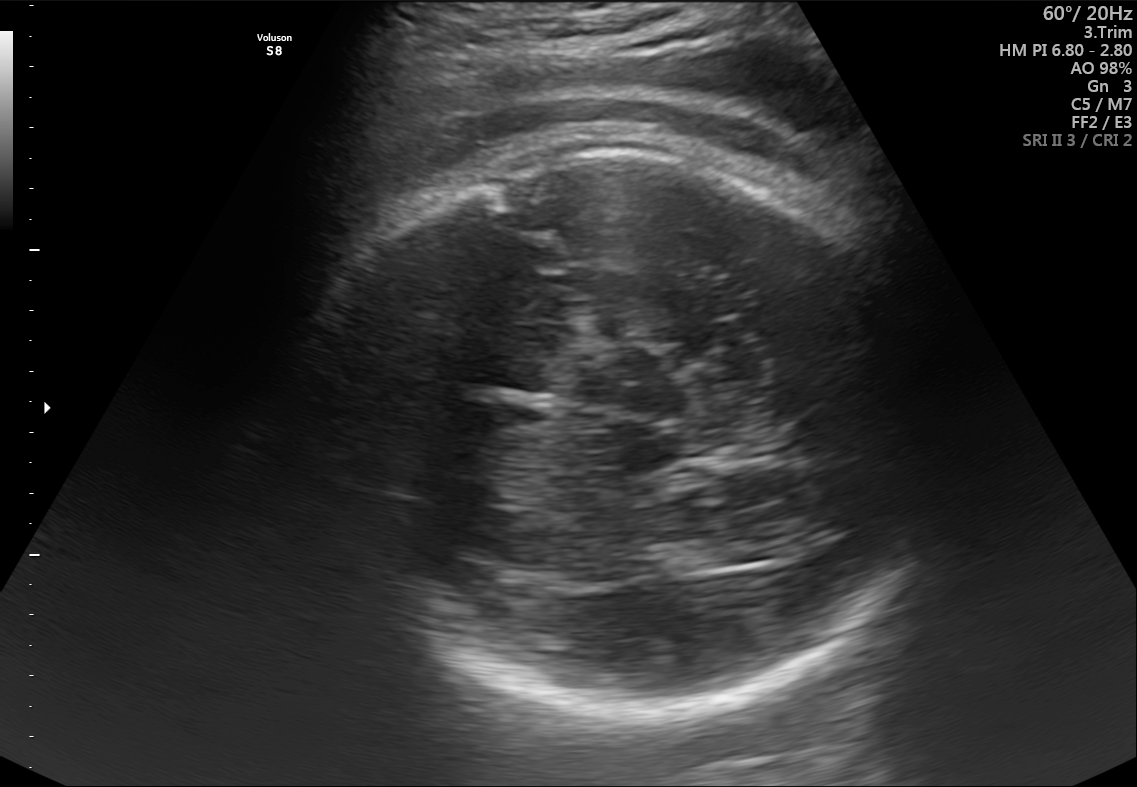
Fetal brain, trans-thalamic plane. Locate the fetal head and, if visible, the cavum septum pellucidum (CSP) and lateral ventricle (LV). Give bounding boxes as [x1,y1,x2,y2].

Head: [293,140,963,725]